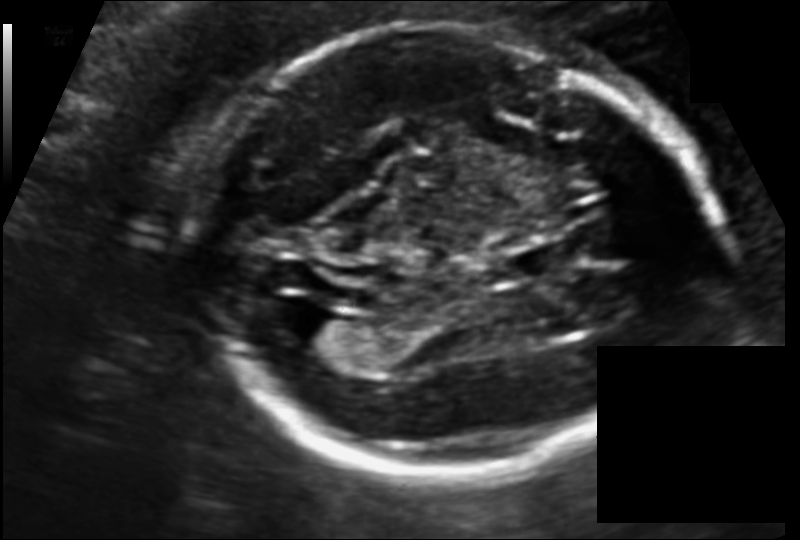
Fetal head ultrasound. Image width: 94.5 mm. Locate the cavum septum pellucidum.

CSP: [507,238,576,285]